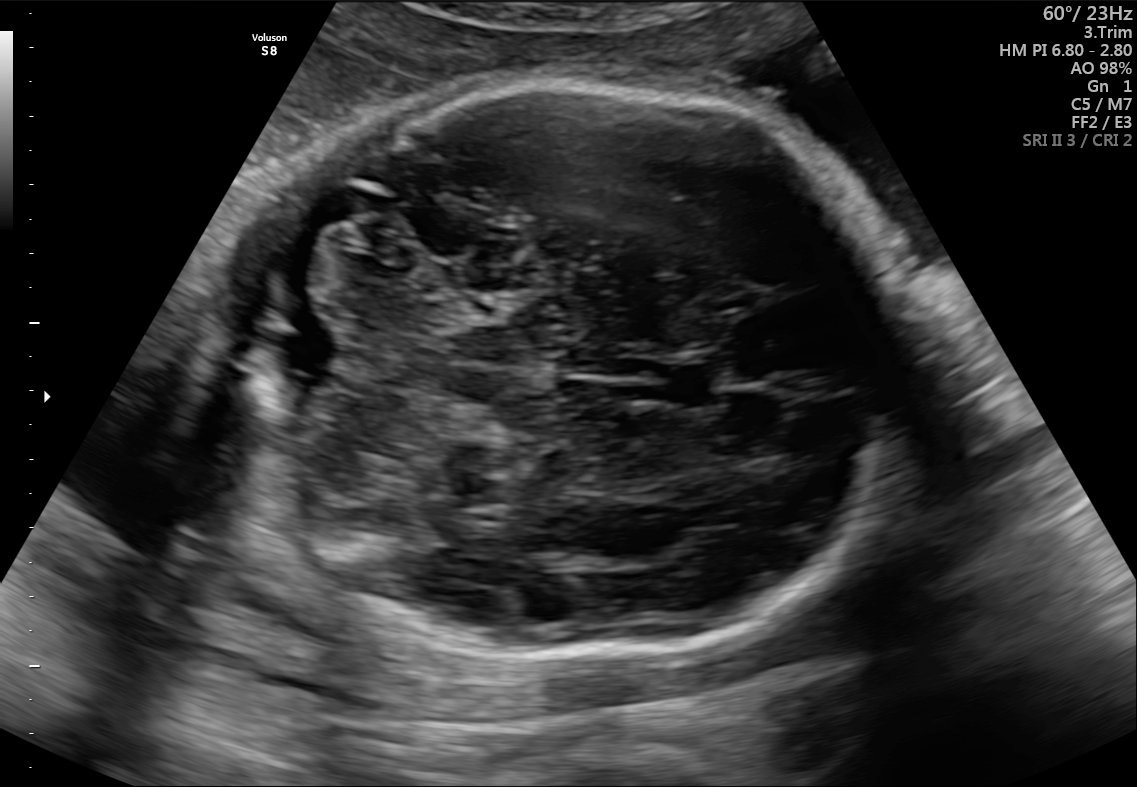
In this fetal brain, trans-cerebellum plane, give bounding boxes for the head outline, cavum septum pellucidum (CSP), and lateral ventricle (LV), where visible.

Head: [209,81,909,663]
CSP: [650,356,725,406]